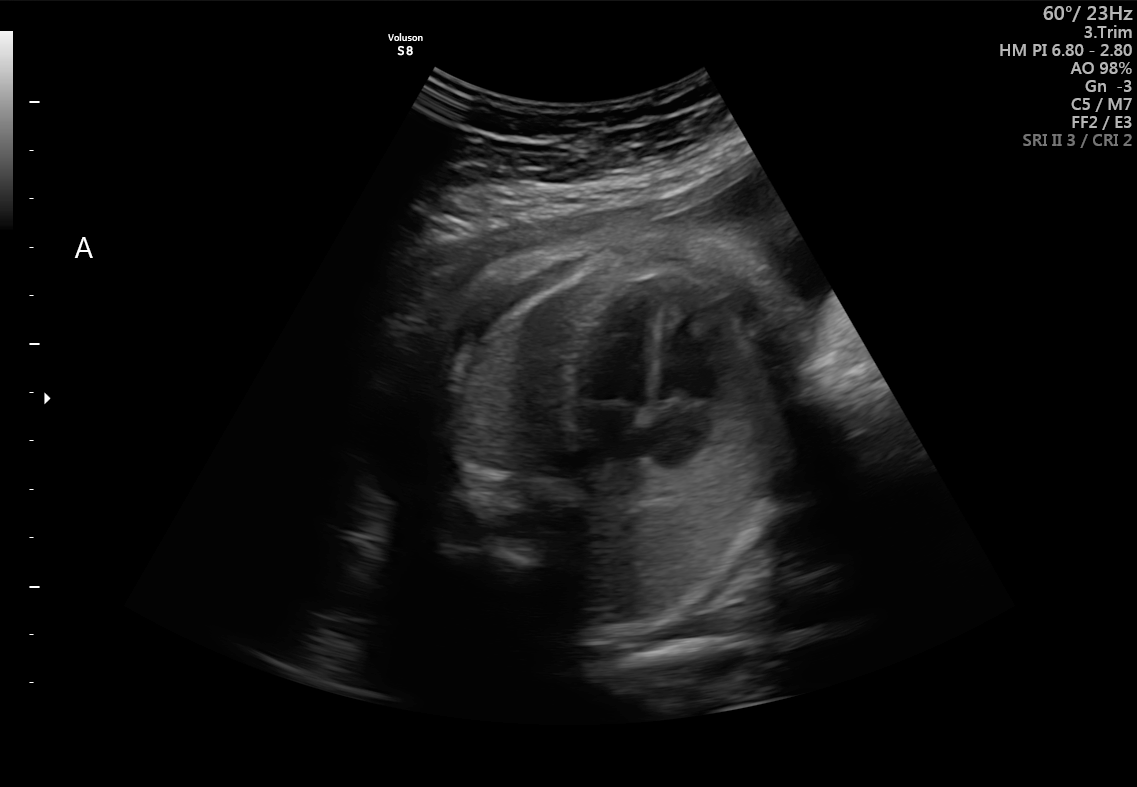
Which standard ultrasound plane is shown: fetal abdomen, fetal brain, fetal femur, fetal thorax, maternal cervix, or other? If it's fetal brain and one of the three standard brain planes (trans-thalamic, trans-cerebellum, trans-ventricular), name which.

Fetal thorax